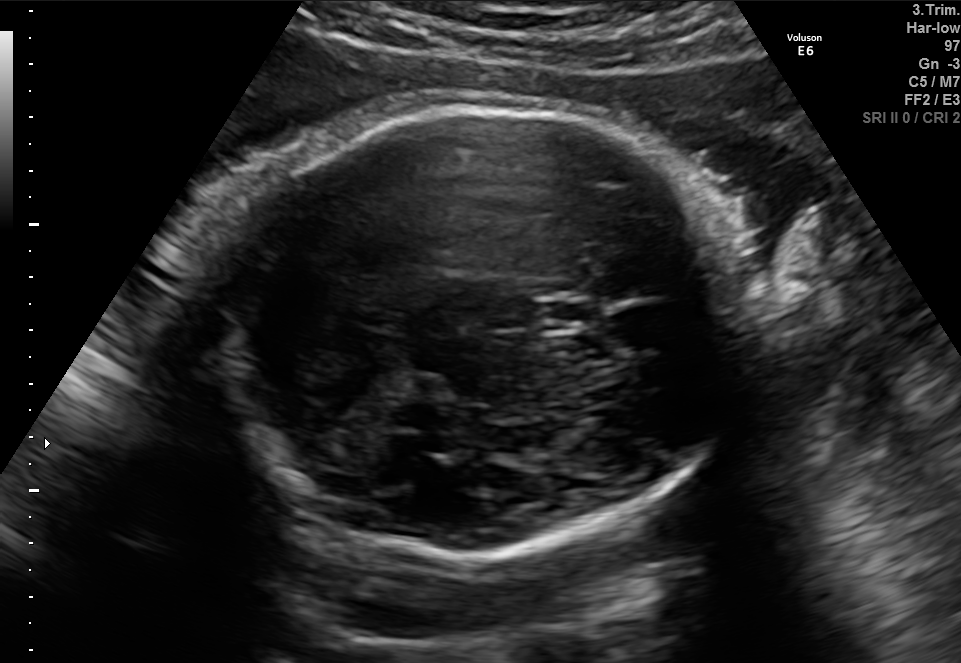
In this fetal brain, trans-thalamic plane, give the bounding box of the fetal head.

[218,105,755,558]